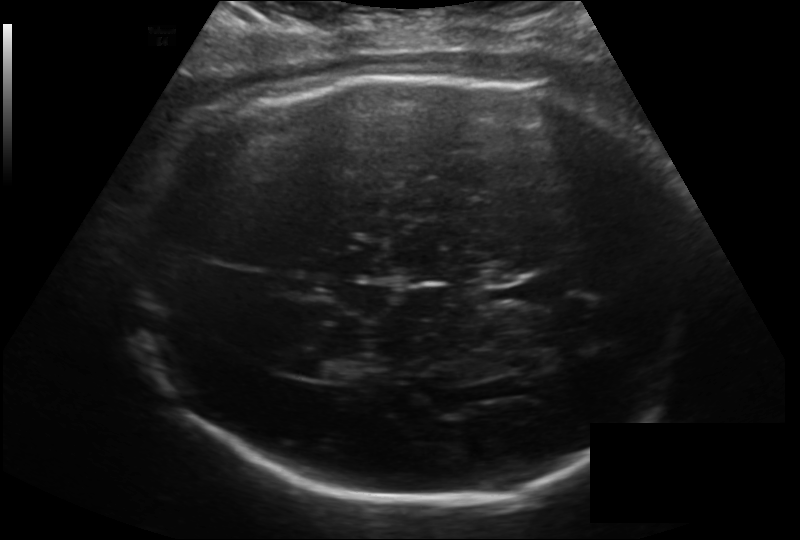
Fetal head ultrasound. Image width: 154.4 mm. Locate the lateral ventricle.

Lateral ventricle: [304,349,365,384]